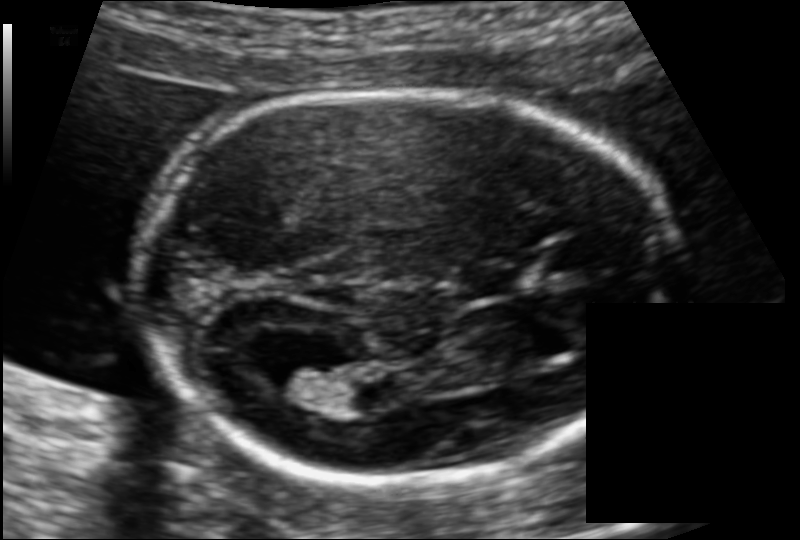
In this fetal head ultrasound, give the bounding box of the lateral ventricle. Image width: 85.1 mm.

[258,352,344,413]